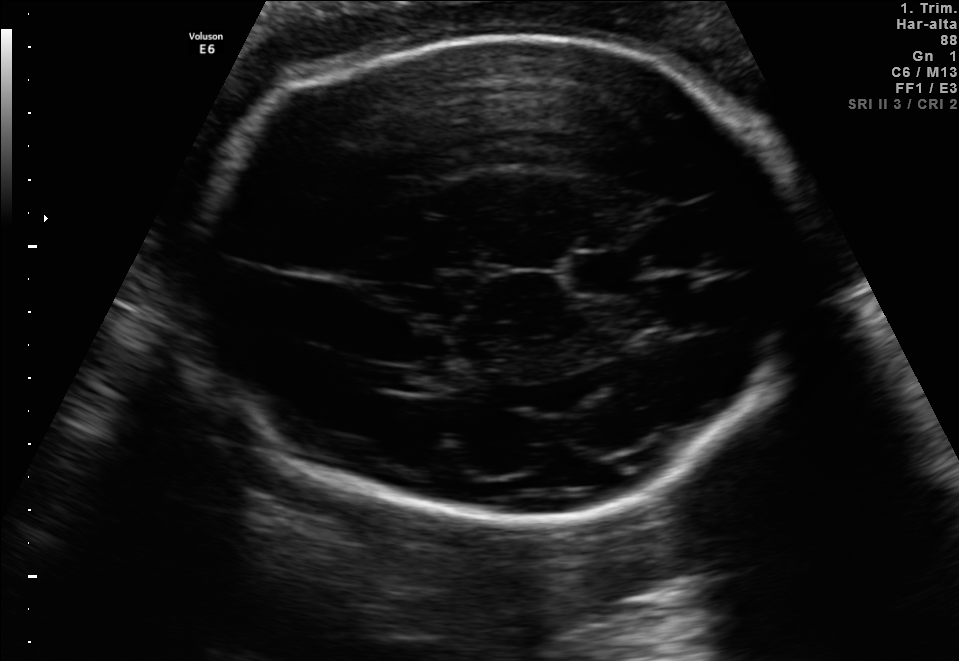
In this fetal brain, trans-thalamic plane, give the bounding box of the lateral ventricle.

[370,363,449,396]